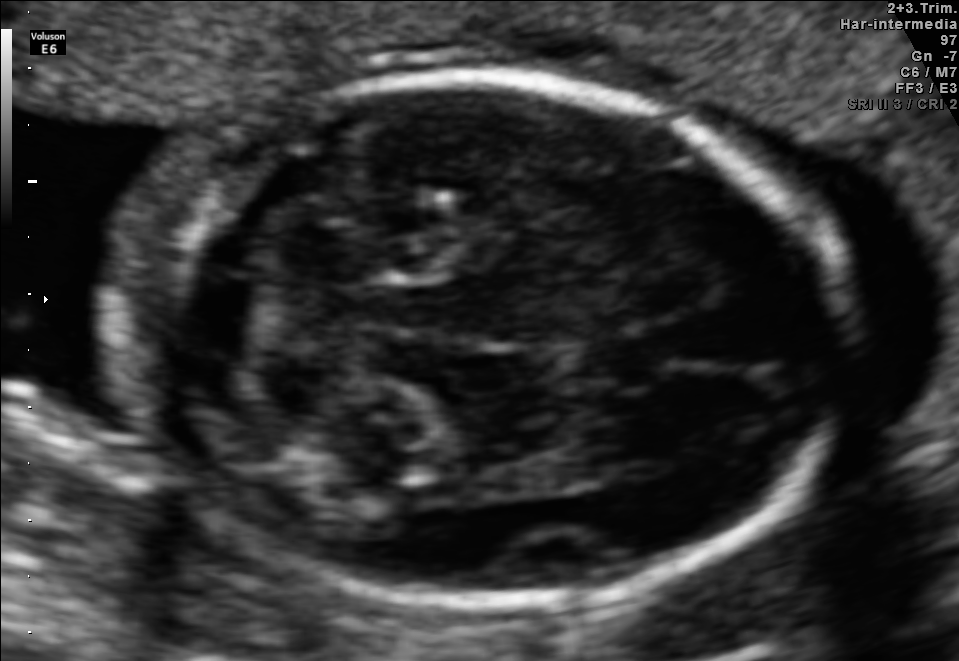
In this fetal brain, trans-cerebellum plane, give the bounding box of the fetal head.

[121,75,838,608]